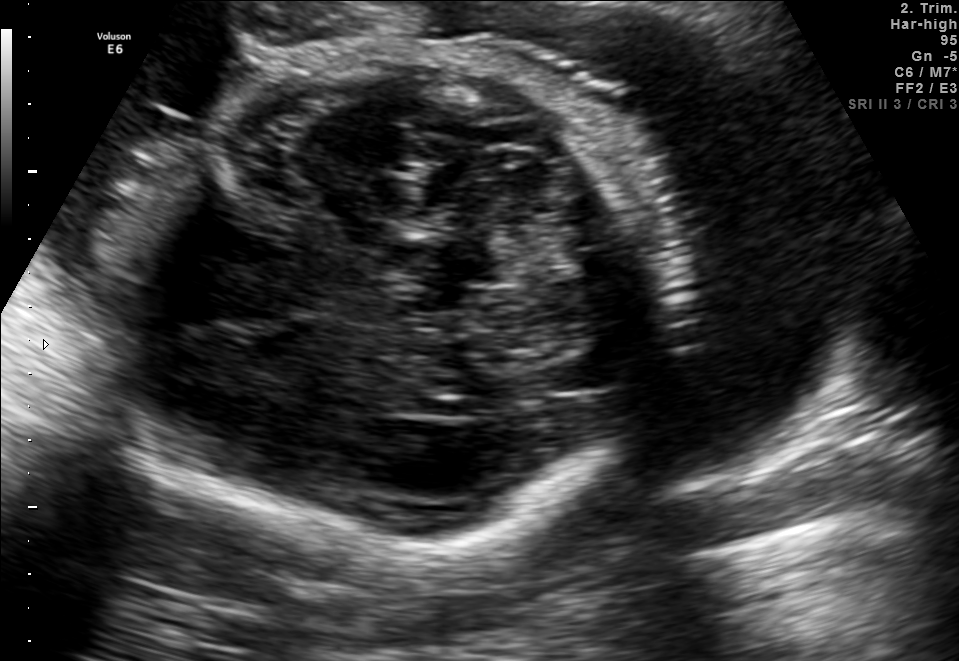
In this fetal brain, trans-cerebellum plane, give the bounding box of the fetal head.

[116,41,669,560]